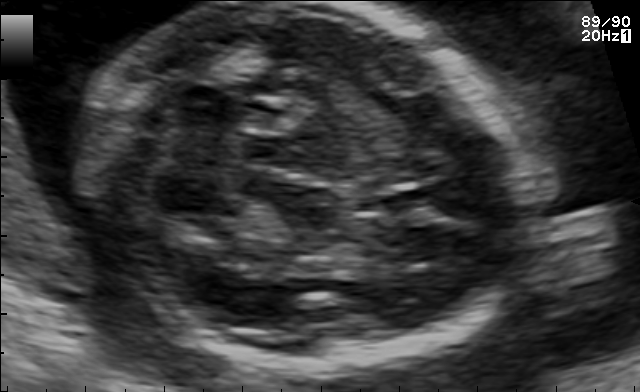
In this fetal brain, trans-cerebellum plane, give the bounding box of the fetal head.

[89,1,519,369]